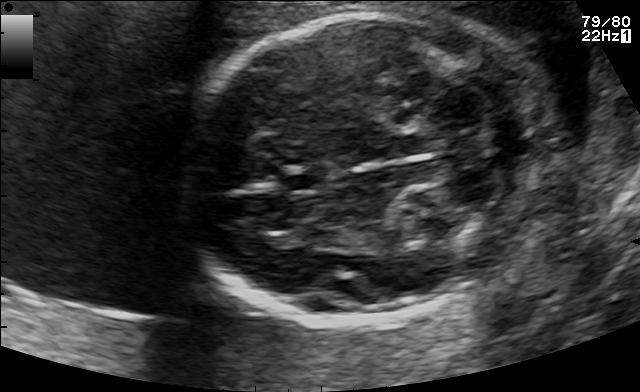
In this fetal brain, trans-cerebellum plane, give bounding boxes for the head outline, cavum septum pellucidum (CSP), and lateral ventricle (LV), where visible.

Head: [180,12,558,321]
CSP: [277,165,332,196]